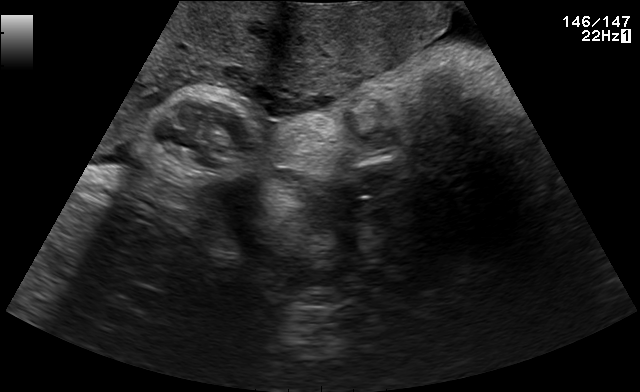
Identify the standard plane in this ultrasound image: fetal abdomen, fetal brain, fetal femur, fetal thorax, maternal cervix, or other. If it's fetal brain and one of the three standard brain planes (trans-thalamic, trans-cerebellum, trans-ventricular), name which.

Other